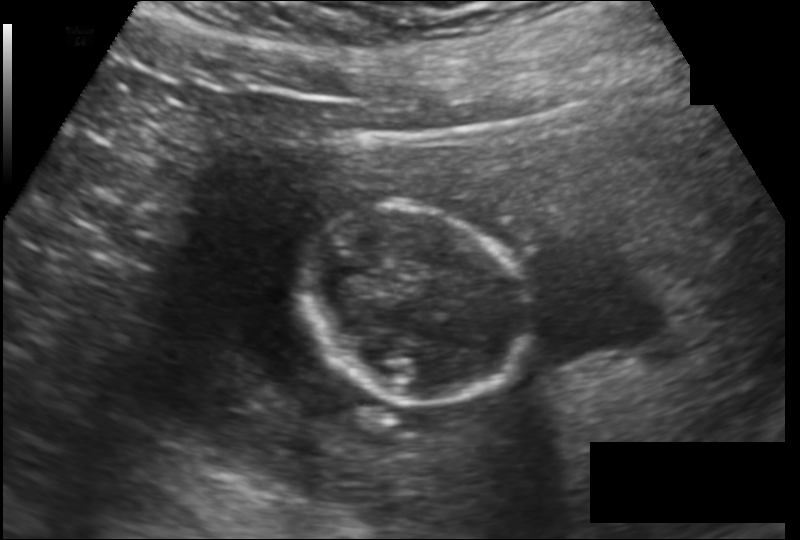
Fetal head ultrasound. Image width: 119.2 mm. Where is the fetal head?

Head bounding box: [299,203,527,405]